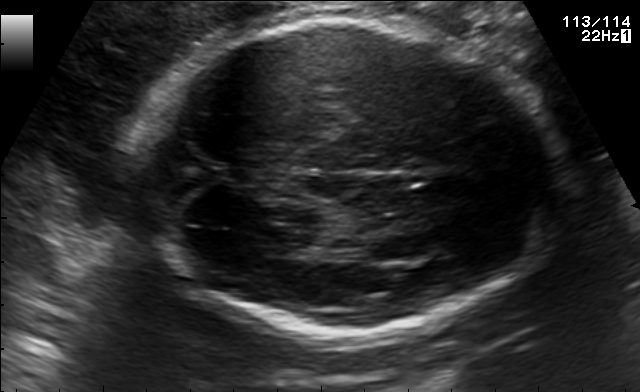
In this fetal brain, trans-thalamic plane, give bounding boxes for the head outline, cavum septum pellucidum (CSP), and lateral ventricle (LV), where visible.

Head: [140,21,564,334]